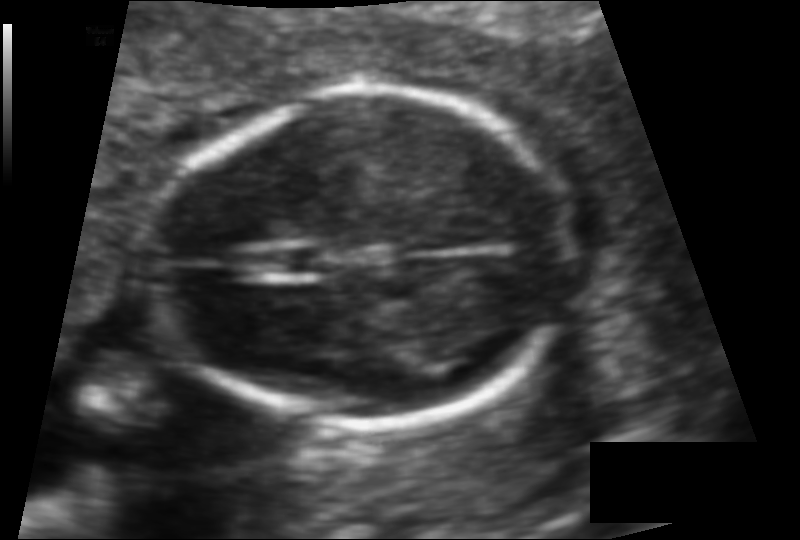
In this fetal head ultrasound, give bounding boxes for the head outline, cavum septum pellucidum (CSP), and lateral ventricle (LV), where visible. Image width: 75.5 mm.

Head: [163,91,562,426]
CSP: [269,248,332,273]